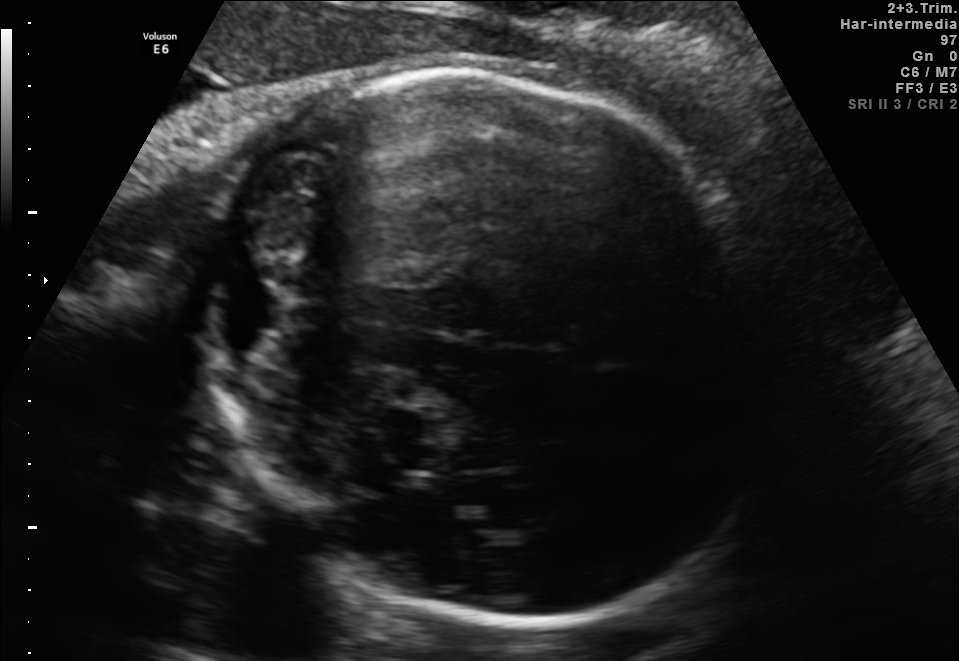
Identify the standard plane in this ultrasound image: fetal abdomen, fetal brain, fetal femur, fetal thorax, maternal cervix, or other. If it's fetal brain and one of the three standard brain planes (trans-thalamic, trans-cerebellum, trans-ventricular), name which.

Fetal brain (trans-cerebellum plane)